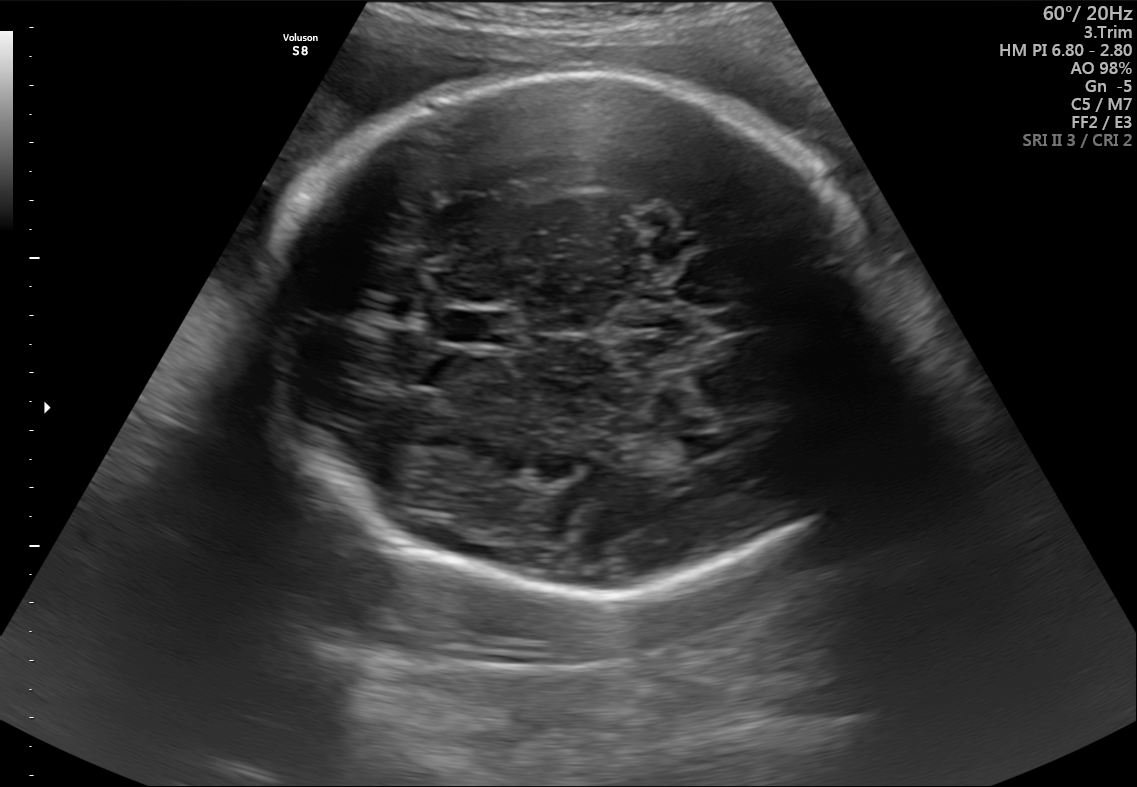
Classify this ultrasound image as one of these — fetal abdomen, fetal brain, fetal femur, fetal thorax, maternal cervix, or other. If it's fetal brain and one of the three standard brain planes (trans-thalamic, trans-cerebellum, trans-ventricular), name which.

Fetal brain (trans-thalamic plane)